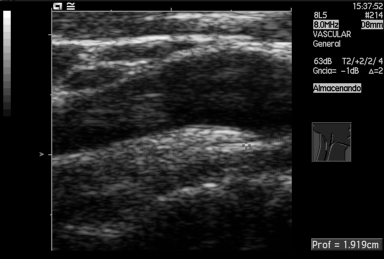
Which standard ultrasound plane is shown: fetal abdomen, fetal brain, fetal femur, fetal thorax, maternal cervix, or other? If it's fetal brain and one of the three standard brain planes (trans-thalamic, trans-cerebellum, trans-ventricular), name which.

Other